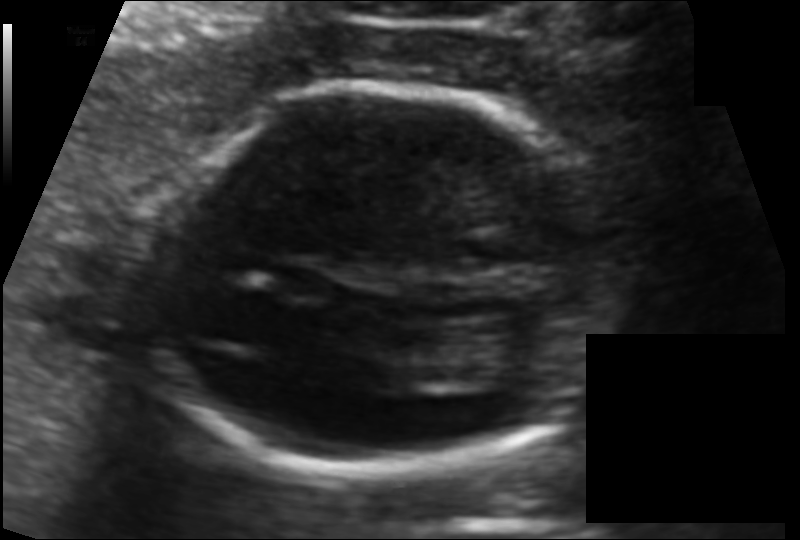
From this fetal ultrasound, estimate the head circumference (image width 80.1 mm).

Head circumference: 142.3 mm.